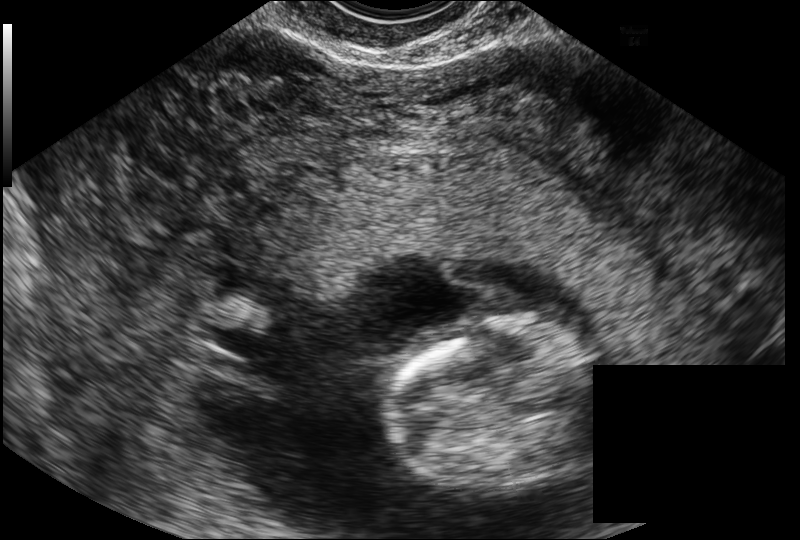
Fetal head ultrasound. Image width: 90.9 mm. Locate the fetal head.

Head: [384,319,593,489]